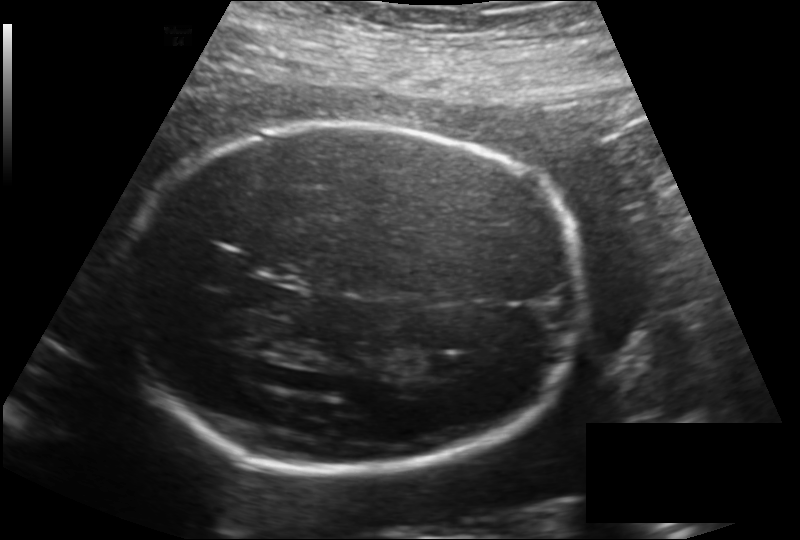
Estimate the fetal head circumference from this 2D ultrasound.

Head circumference: 245.4 mm (image width 149.9 mm).